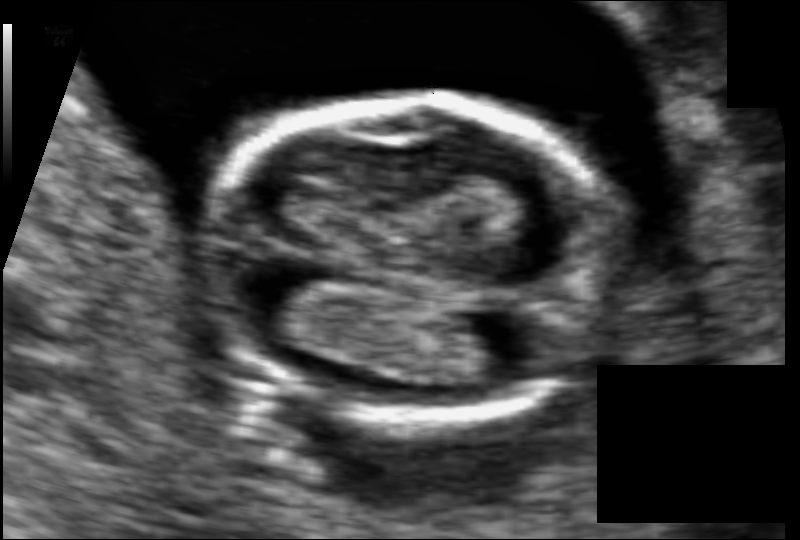
What is the fetal head circumference? Image width is 59.9 mm.

88.8 mm